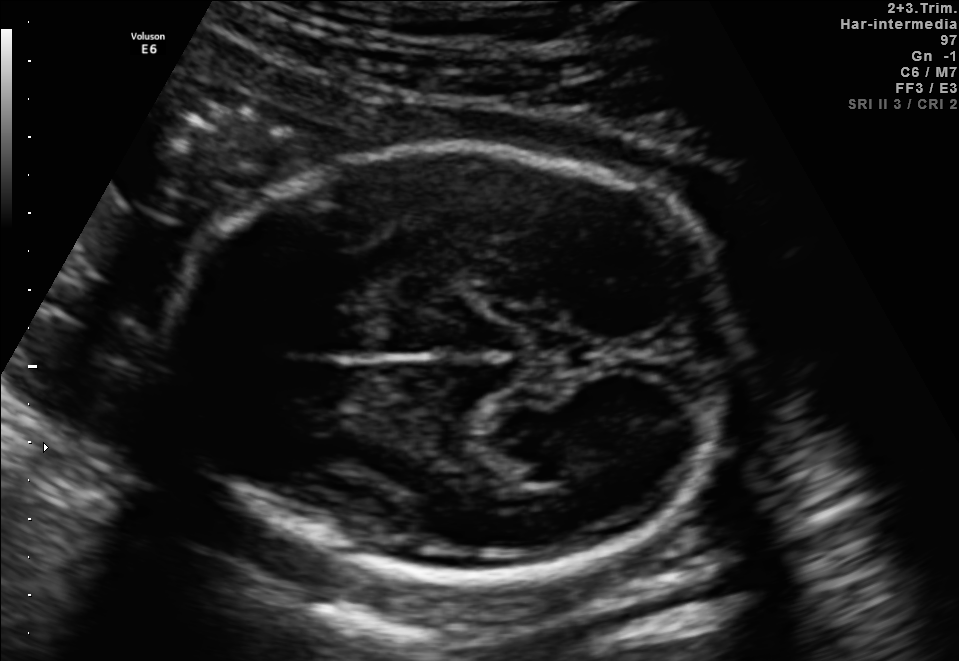
In this fetal brain, trans-thalamic plane, give bounding boxes for the head outline, cavum septum pellucidum (CSP), and lateral ventricle (LV), where visible.

Head: [166,144,733,579]
Lateral ventricle: [488,425,608,491]